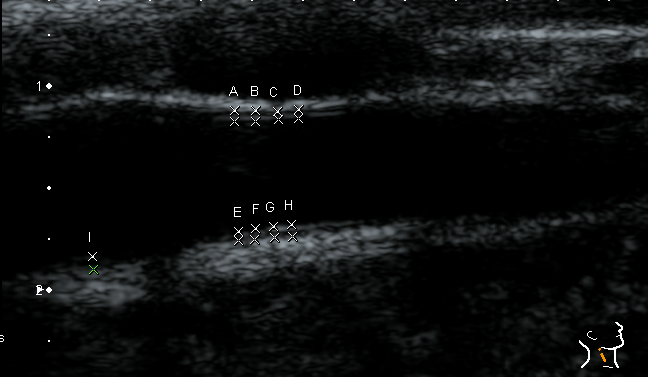
This is a 2D ultrasound frame. Does it show fetal abdomen, fetal brain, fetal femur, fetal thorax, maternal cervix, or other? If it's fetal brain and one of the three standard brain planes (trans-thalamic, trans-cerebellum, trans-ventricular), name which.

Other